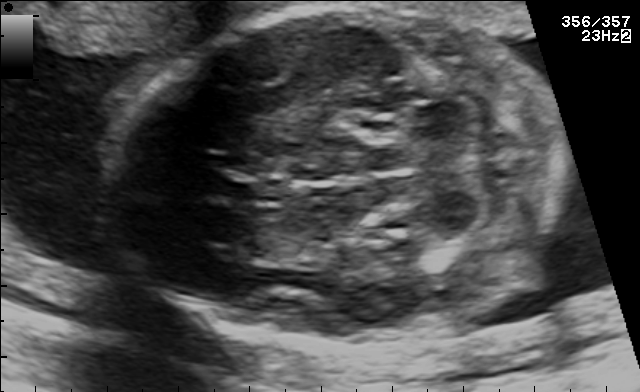
Fetal brain, trans-cerebellum plane. Where is the fetal head?

Head bounding box: [108,11,564,339]